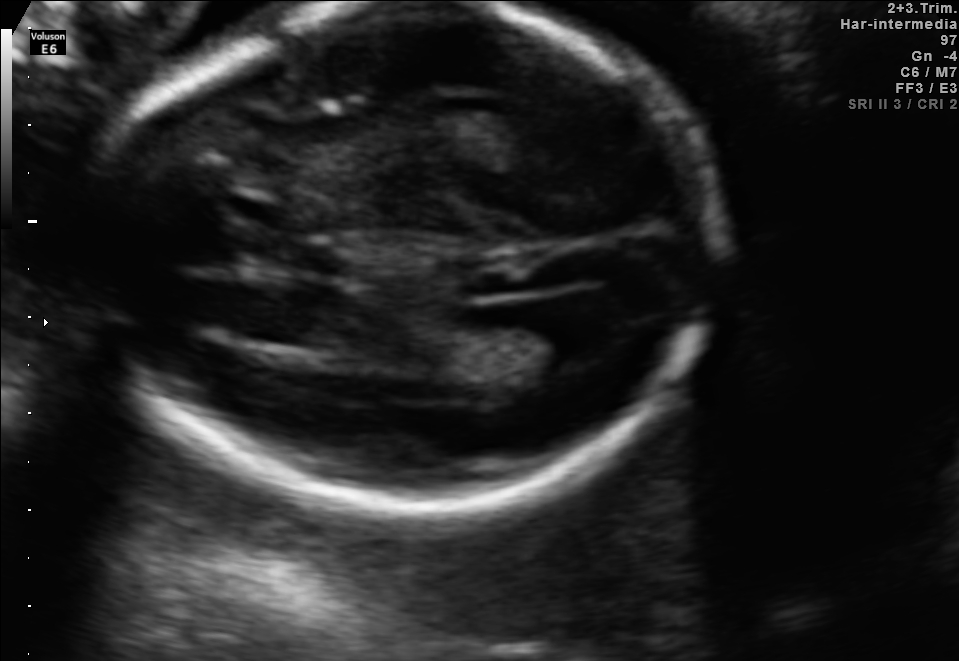
Fetal brain, trans-ventricular plane. Where is the lateral ventricle?

Lateral ventricle bounding box: [505,286,623,380]